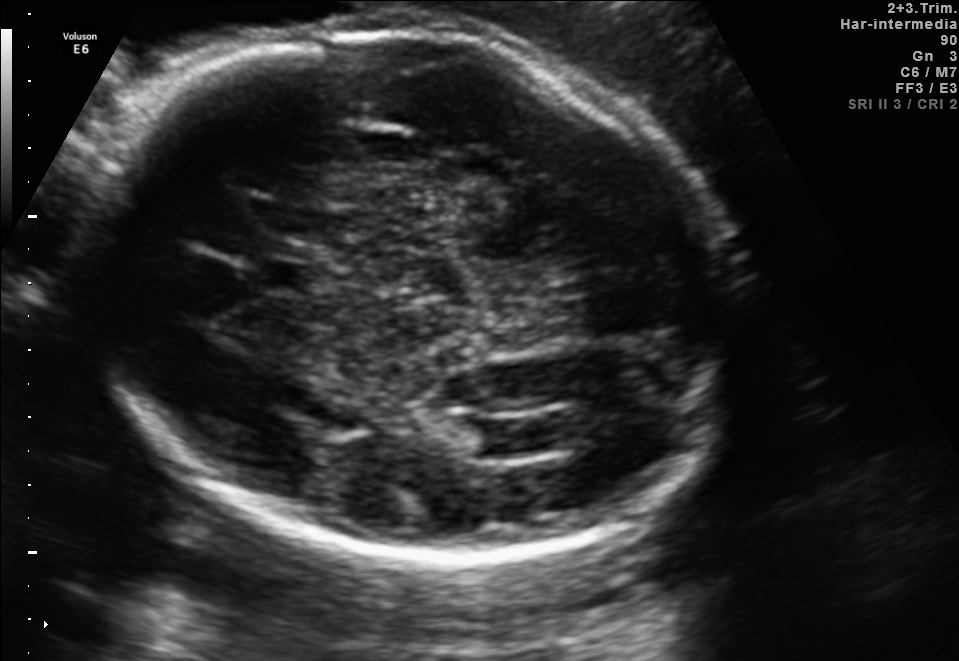
In this fetal brain, trans-ventricular plane, give the bounding box of the fetal head.

[67,17,760,570]